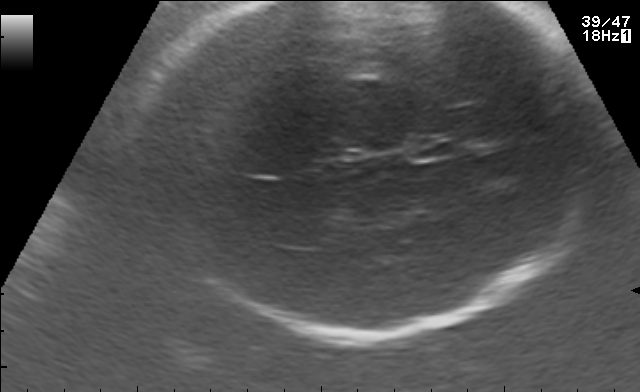
Fetal brain, trans-thalamic plane. Locate the cavum septum pellucidum.

CSP: [405,132,457,162]